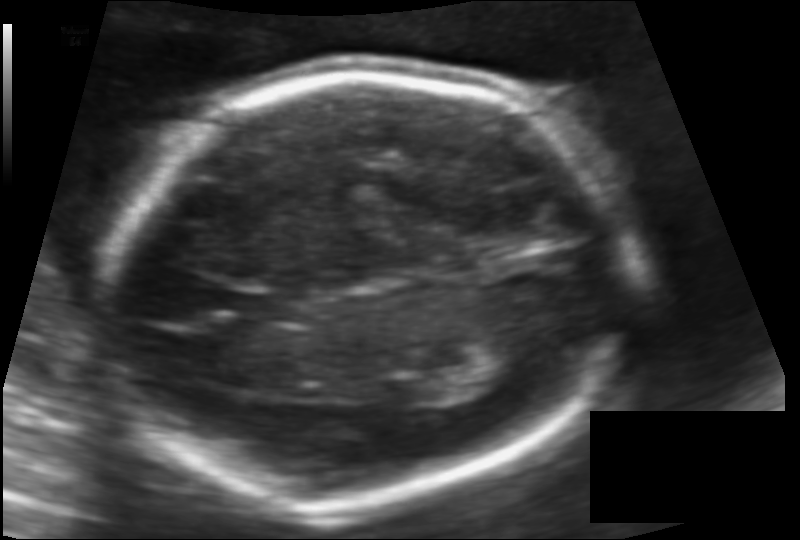
Measure the fetal head circumference shown in this ultrasound image. Image width: 93.5 mm.

Head circumference: 181.8 mm.